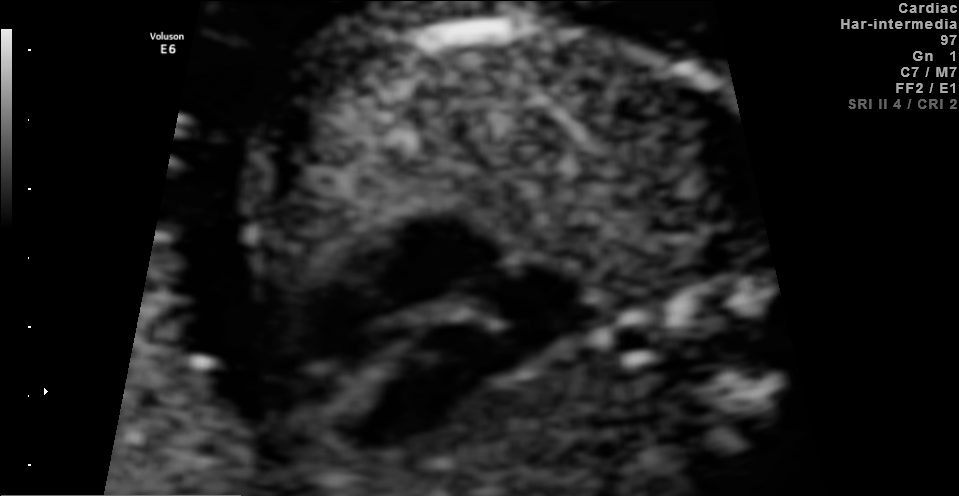
This is a 2D ultrasound frame. Does it show fetal abdomen, fetal brain, fetal femur, fetal thorax, maternal cervix, or other? If it's fetal brain and one of the three standard brain planes (trans-thalamic, trans-cerebellum, trans-ventricular), name which.

Fetal thorax